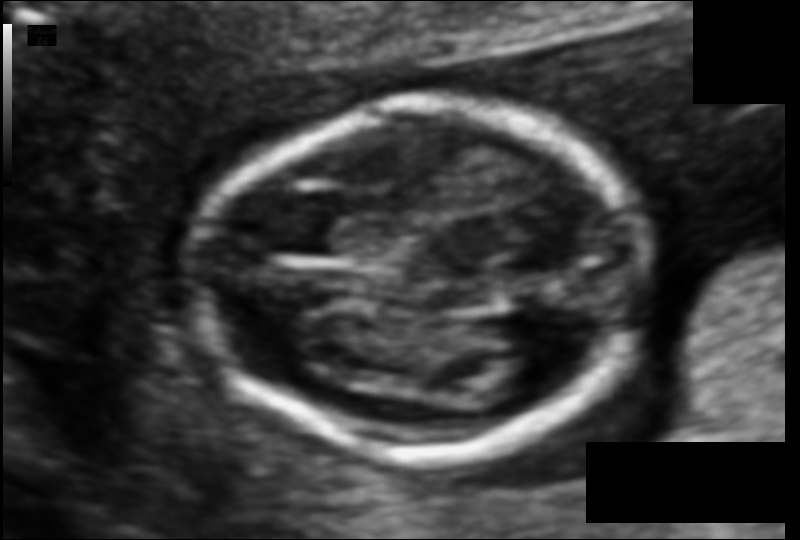
Estimate the fetal head circumference from this 2D ultrasound. Image width: 61.5 mm.

Head circumference: 101.0 mm.